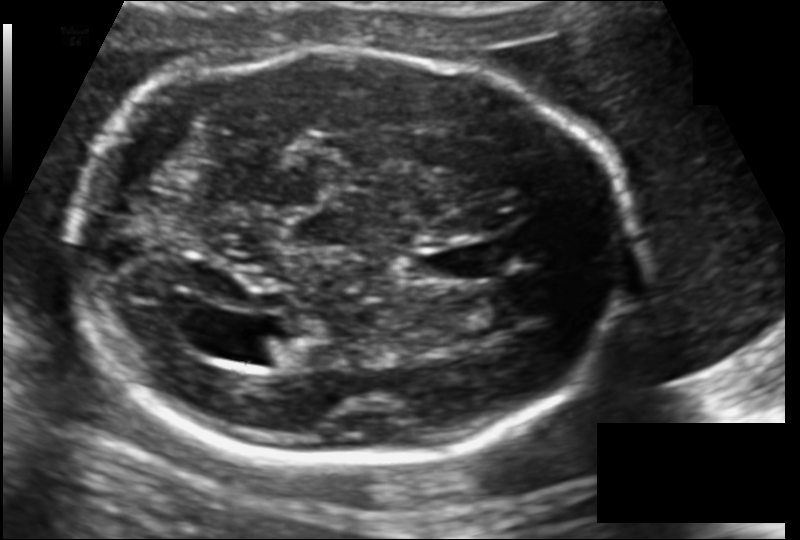
Estimate the fetal head circumference from this 2D ultrasound. Image width: 110.0 mm.

Head circumference: 218.7 mm.